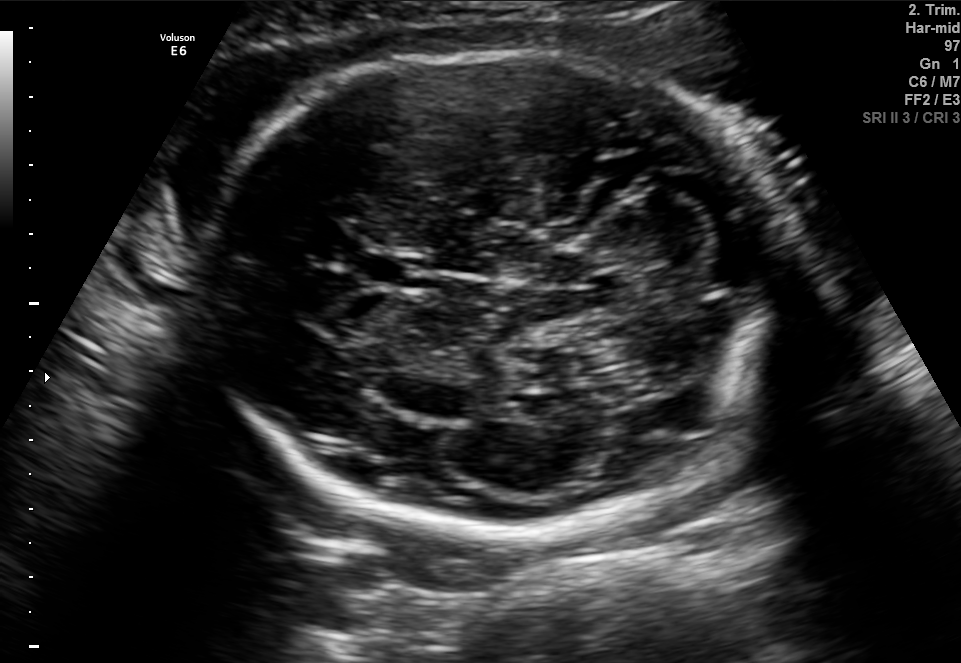
Identify the standard plane in this ultrasound image: fetal abdomen, fetal brain, fetal femur, fetal thorax, maternal cervix, or other. If it's fetal brain and one of the three standard brain planes (trans-thalamic, trans-cerebellum, trans-ventricular), name which.

Fetal brain (trans-cerebellum plane)